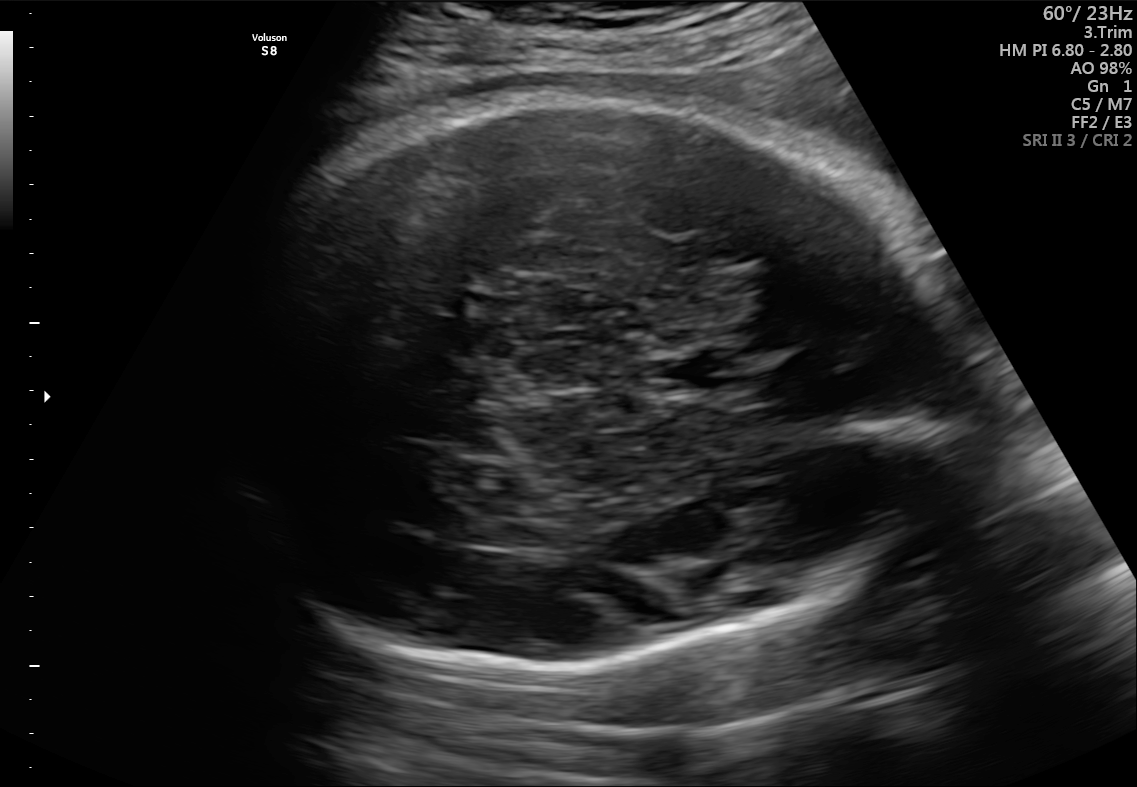
Fetal brain, trans-thalamic plane. Where is the cavum septum pellucidum?

CSP bounding box: [651,350,743,396]